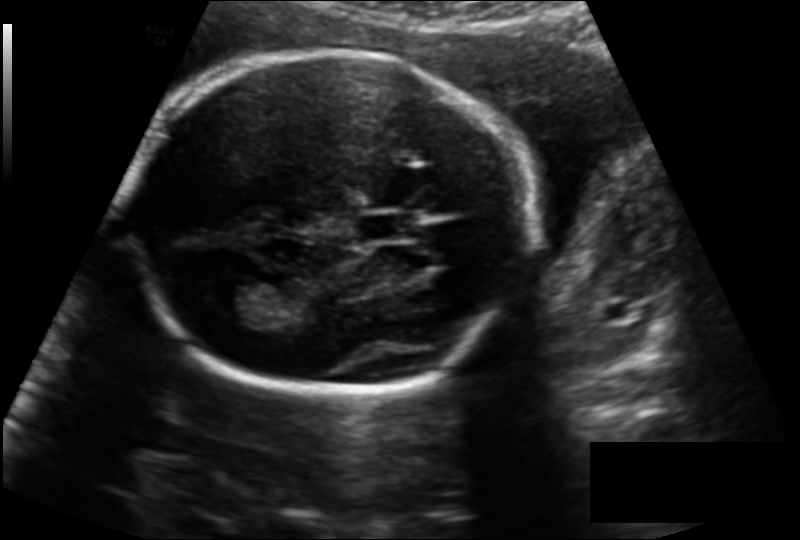
In this fetal head ultrasound, give the bounding box of the lateral ventricle. Image width: 122.1 mm.

[201,269,264,323]